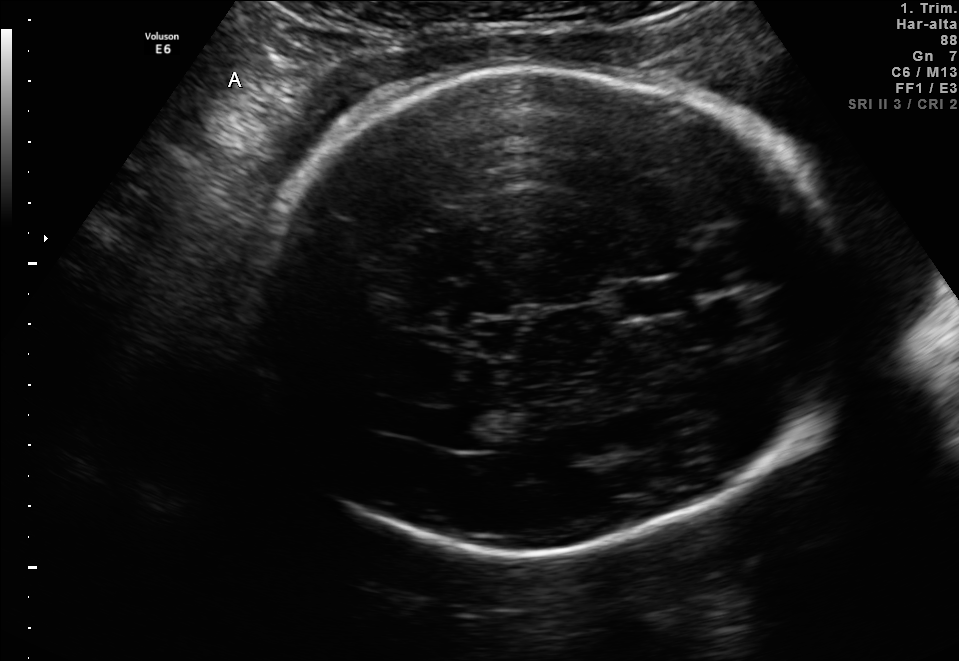
Fetal brain, trans-thalamic plane. Where is the lateral ventricle?

Lateral ventricle bounding box: [433,408,497,452]